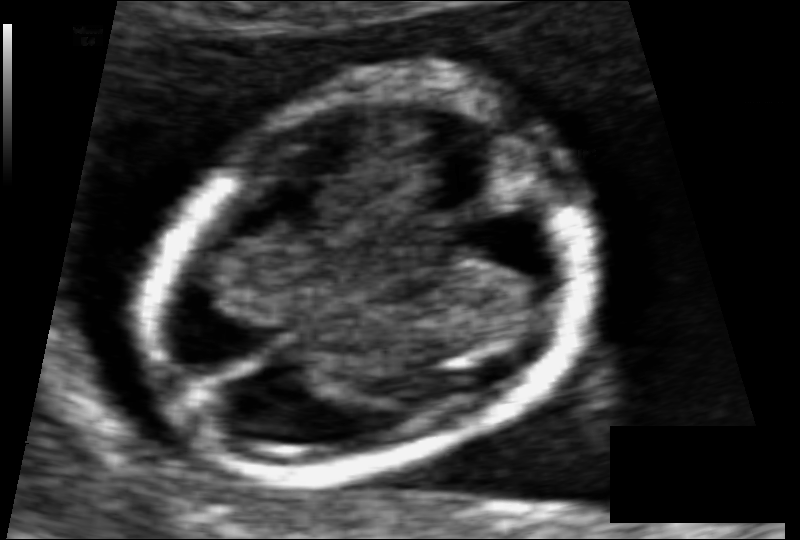
What is the fetal head circumference? Image width is 49.2 mm.

83.6 mm